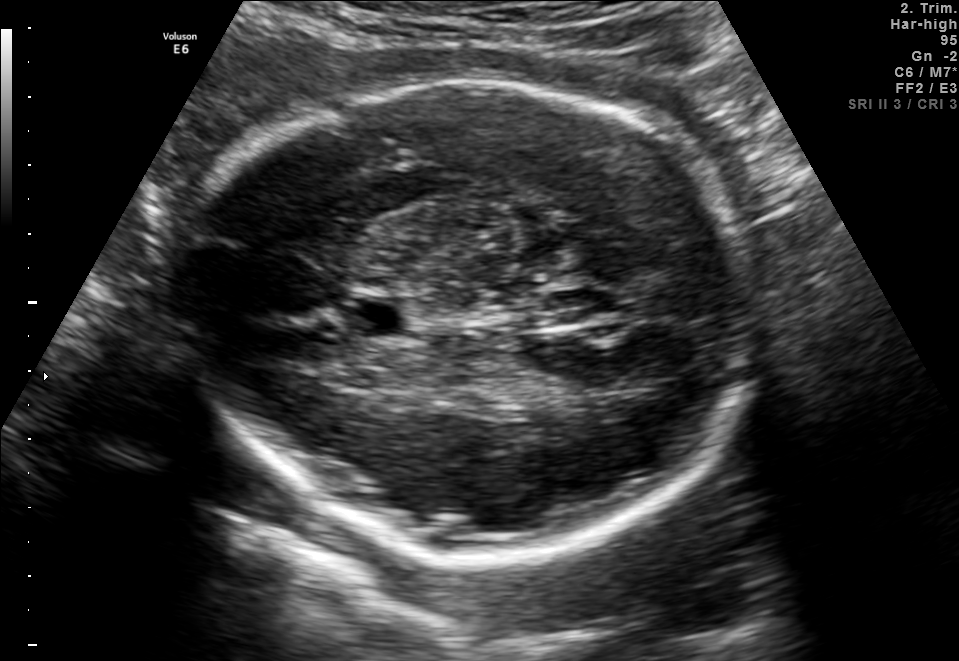
Fetal brain, trans-thalamic plane. Where is the fetal head?

Head bounding box: [180,76,751,547]